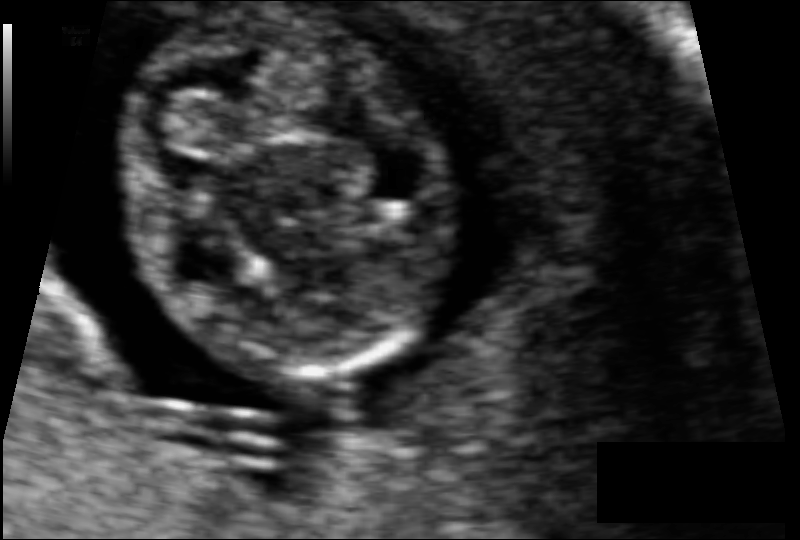
Fetal head ultrasound. Image width: 49.6 mm. Locate the fetal head and, if visible, the cavum septum pellucidum (CSP) and lateral ventricle (LV). Give bounding boxes as [x1,y1,x2,y2].

Head: [118,5,450,382]